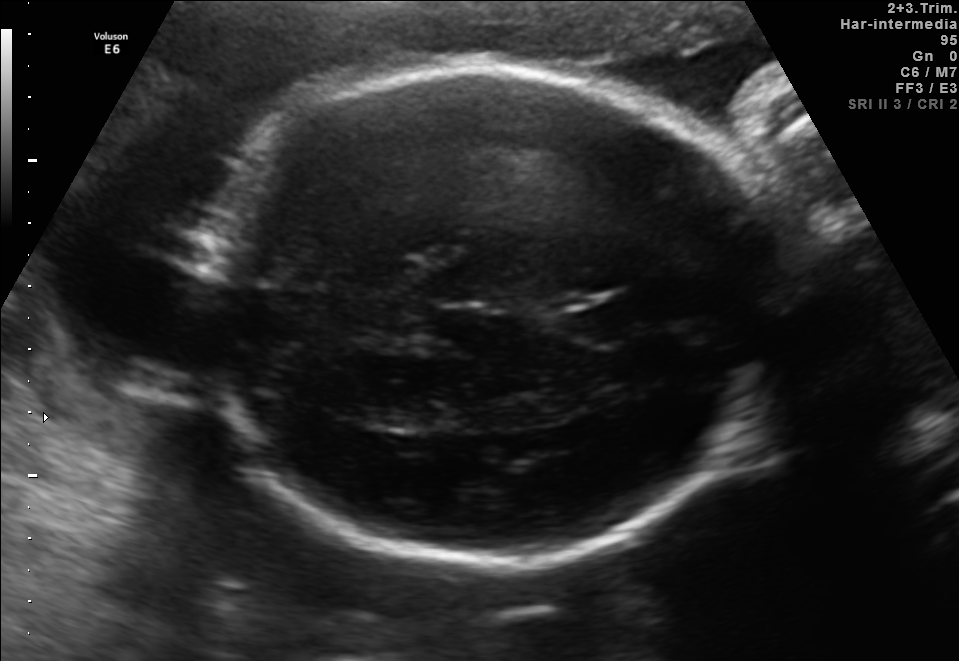
Fetal brain, trans-thalamic plane. Where is the lateral ventricle?

Lateral ventricle bounding box: [344,393,432,431]